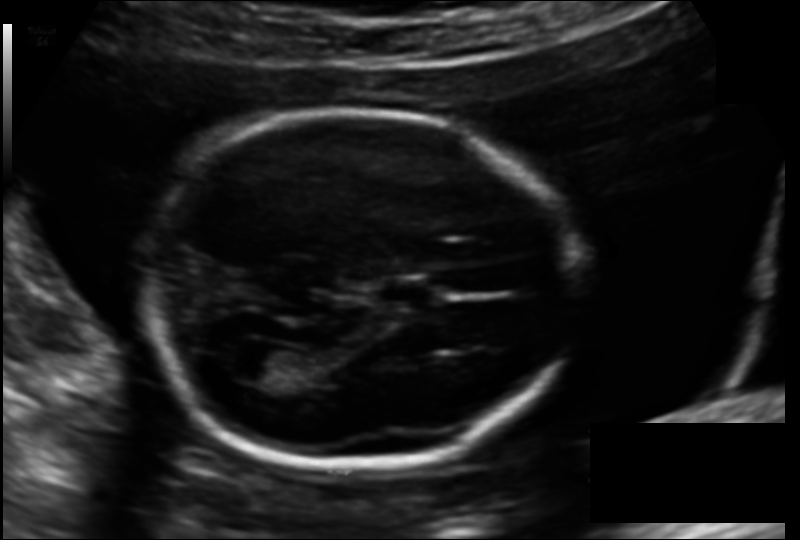
What is the fetal head circumference? Image width is 109.9 mm.

179.0 mm